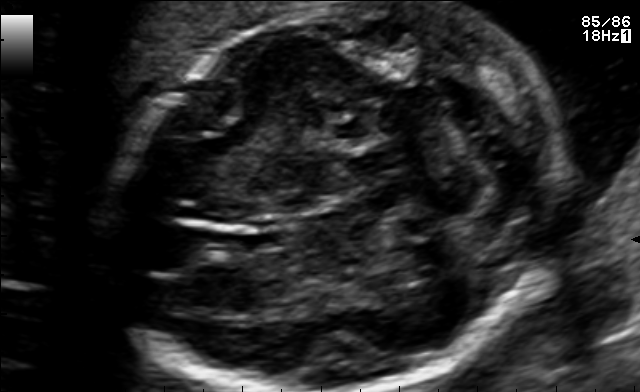
In this fetal brain, trans-cerebellum plane, give the bounding box of the fetal head.

[117,3,550,391]